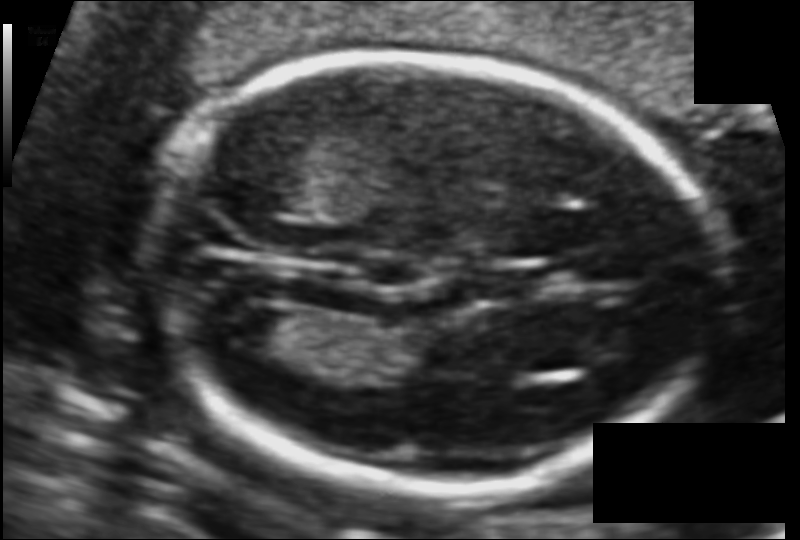
Measure the fetal head circumference shown in this ultrasound image. Image width: 75.8 mm.

Head circumference: 154.3 mm.